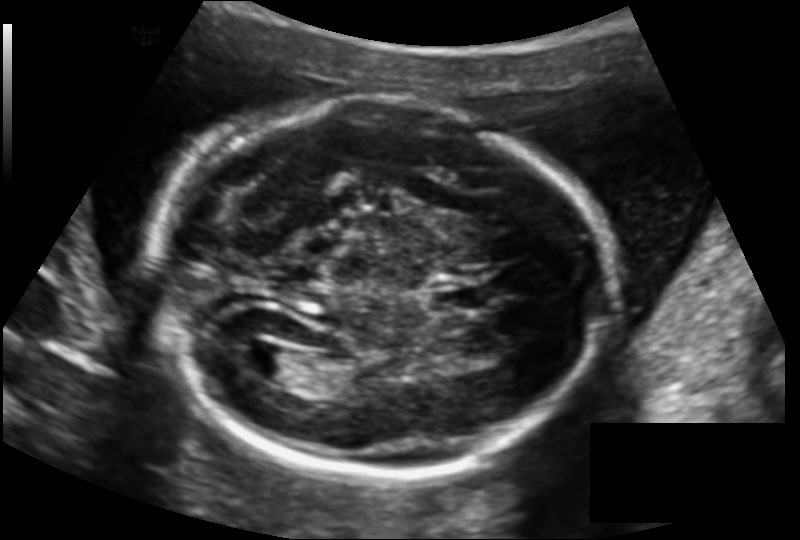
Fetal head ultrasound. Image width: 116.1 mm. Locate the fetal head.

Head: [155,103,608,475]